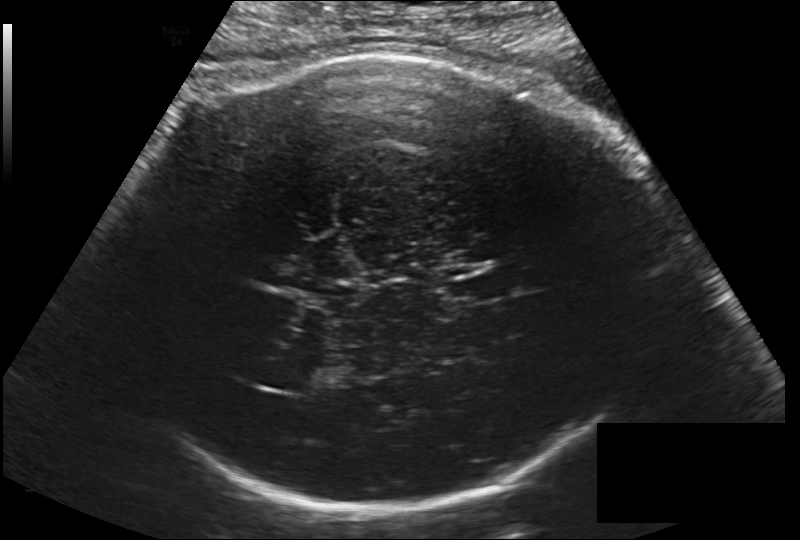
Fetal head ultrasound. Image width: 162.2 mm. Locate the cavum septum pellucidum.

CSP: [439,268,508,312]